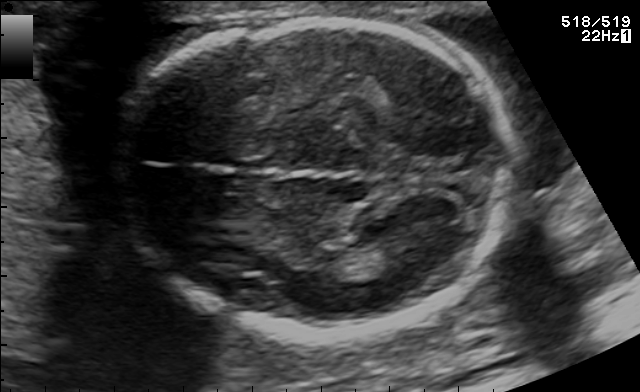
Fetal brain, trans-thalamic plane. Locate the fetal head and, if visible, the cavum septum pellucidum (CSP) and lateral ventricle (LV). Give bounding boxes as [x1,y1,x2,y2].

Head: [121,17,514,335]